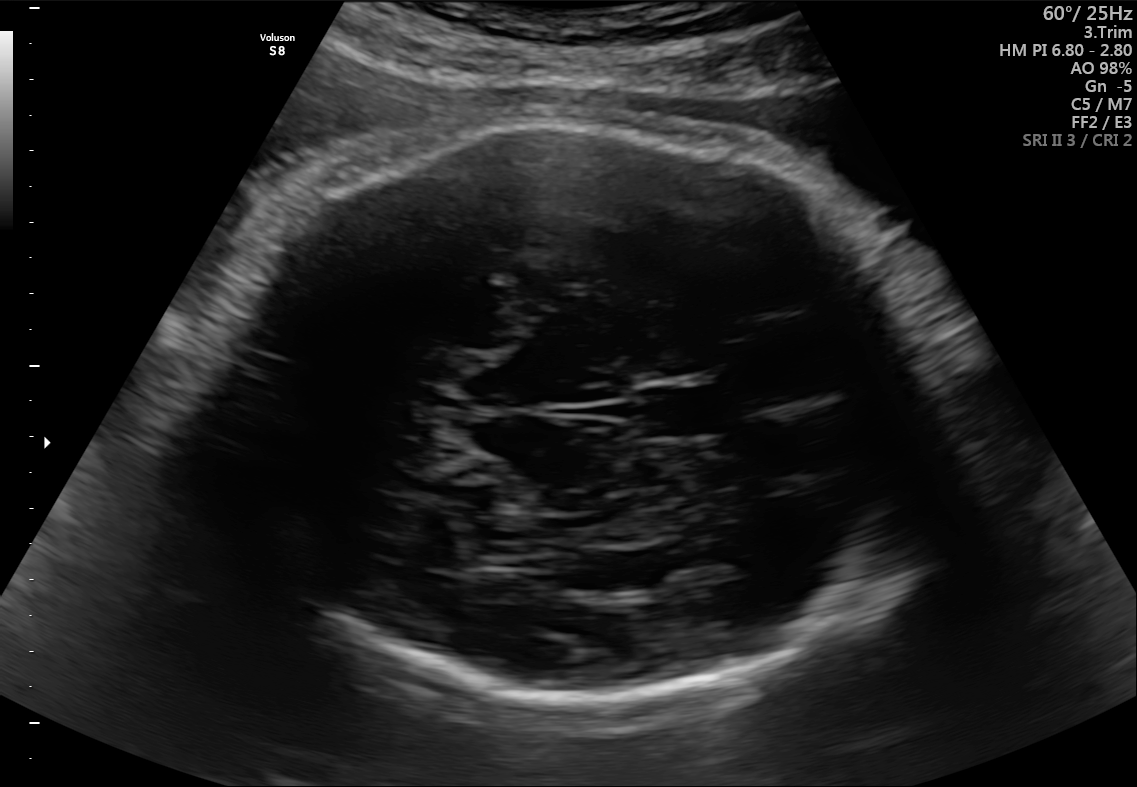
Fetal brain, trans-thalamic plane. Locate the fetal head and, if visible, the cavum septum pellucidum (CSP) and lateral ventricle (LV). Give bounding boxes as [x1,y1,x2,y2].

Head: [215,124,930,701]
CSP: [640,383,731,437]